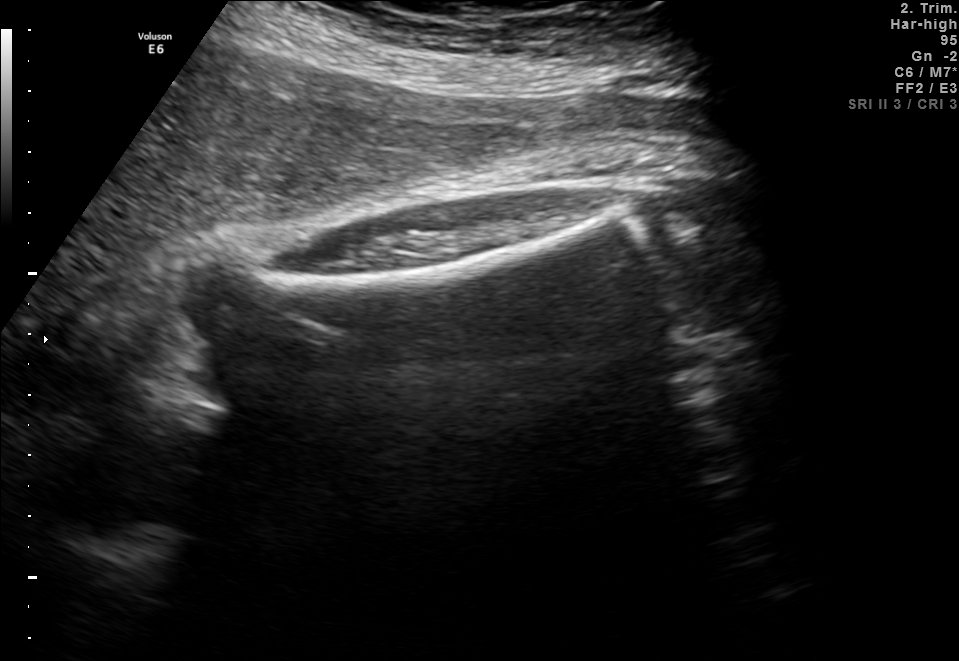
Which standard ultrasound plane is shown: fetal abdomen, fetal brain, fetal femur, fetal thorax, maternal cervix, or other? If it's fetal brain and one of the three standard brain planes (trans-thalamic, trans-cerebellum, trans-ventricular), name which.

Fetal femur